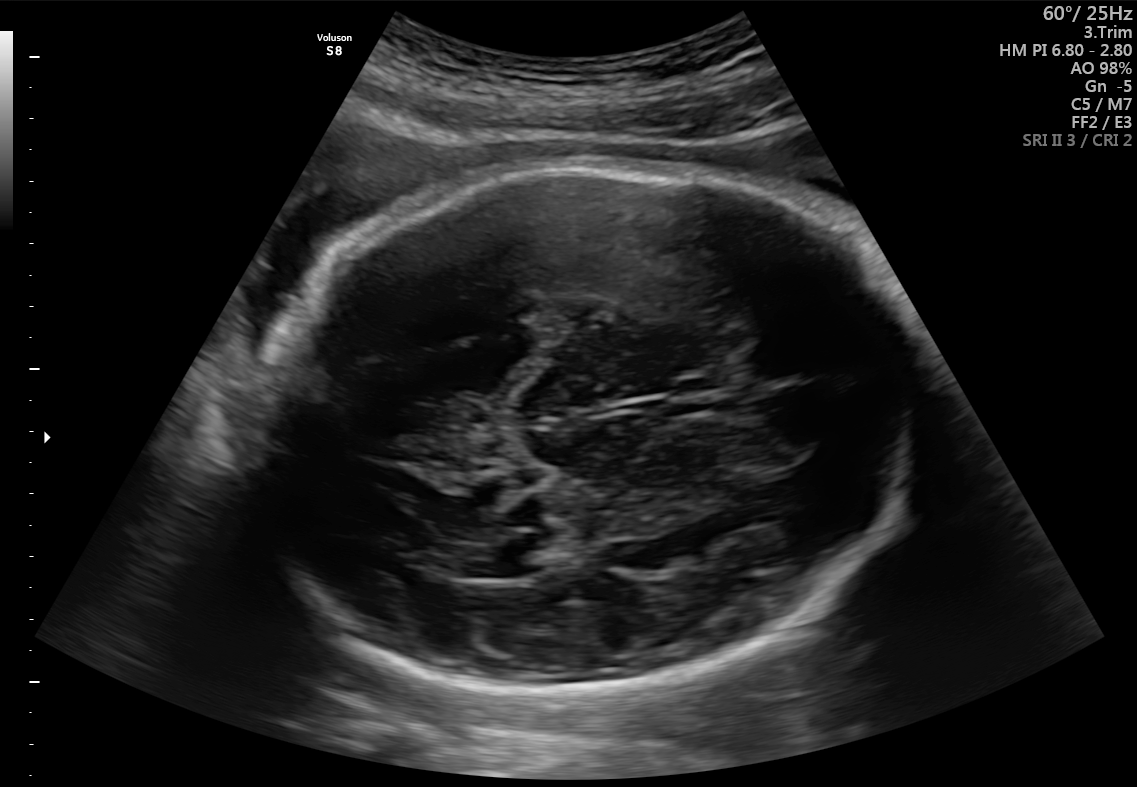
Which standard ultrasound plane is shown: fetal abdomen, fetal brain, fetal femur, fetal thorax, maternal cervix, or other? If it's fetal brain and one of the three standard brain planes (trans-thalamic, trans-cerebellum, trans-ventricular), name which.

Fetal brain (trans-ventricular plane)